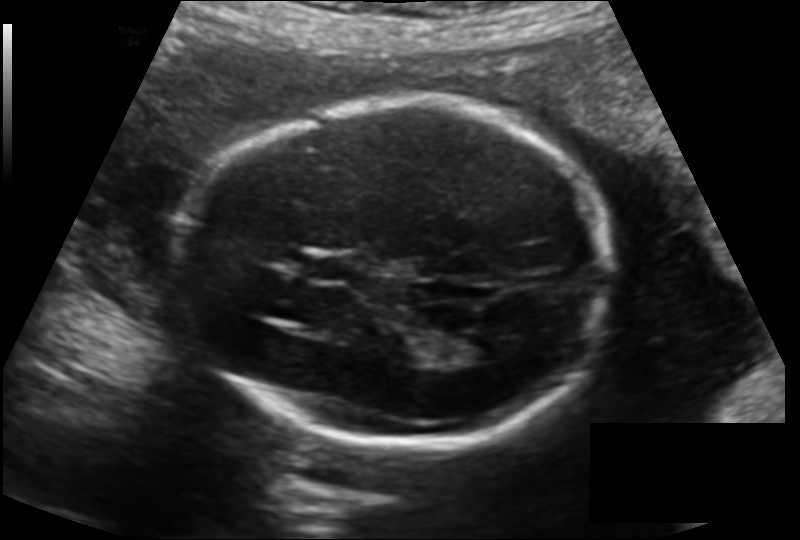
Fetal head ultrasound. Image width: 115.3 mm. Locate the fetal head.

Head: [177,101,610,444]